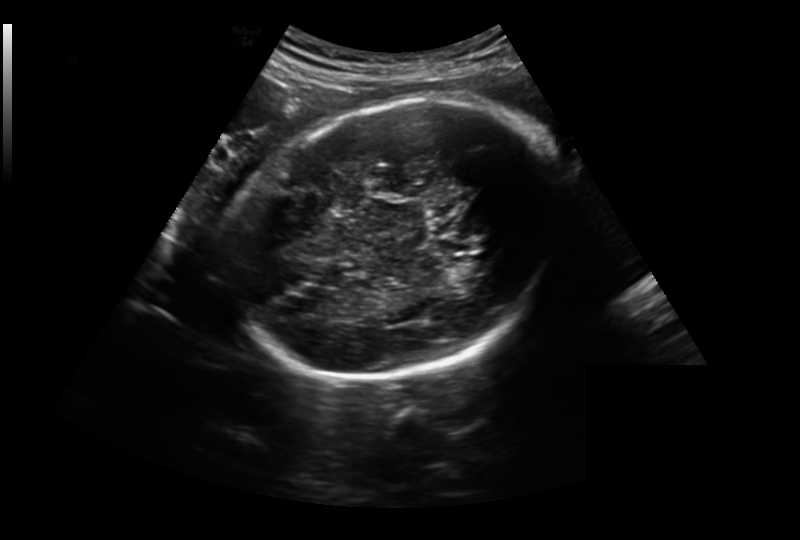
Fetal head ultrasound. Image width: 206.9 mm. Give [x1,y1,x2,y2] bounding boxes for each visible structure among: fetal head, CSP, LV.

Head: [234,100,564,377]